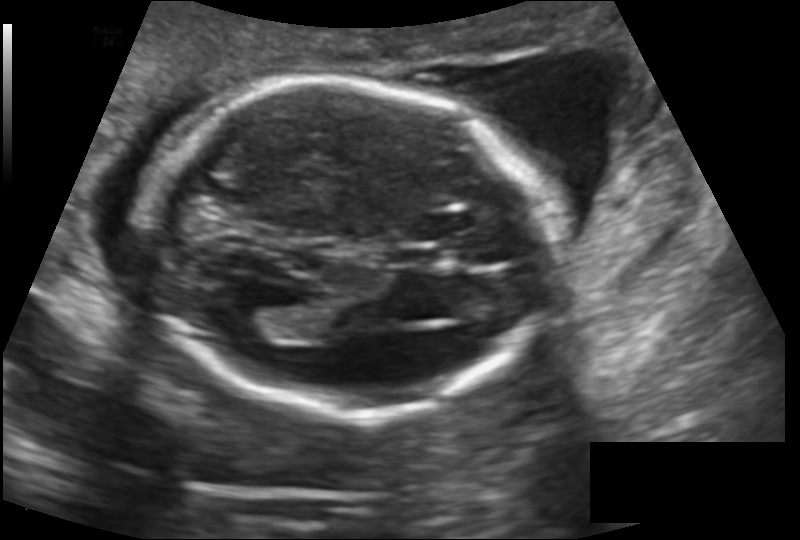
In this fetal head ultrasound, give the bounding box of the lateral ventricle. Image width: 116.4 mm.

[227,307,280,341]